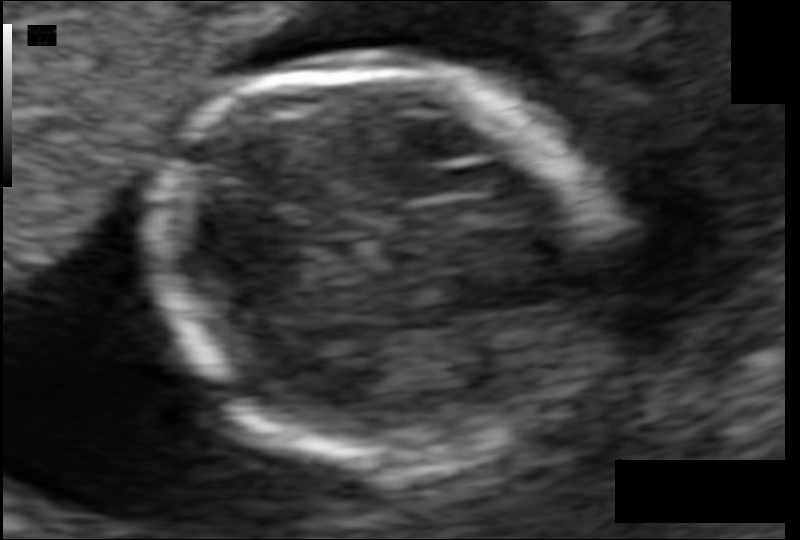
From this fetal ultrasound, estimate the head circumference (image width 58.1 mm).

Head circumference: 100.8 mm.